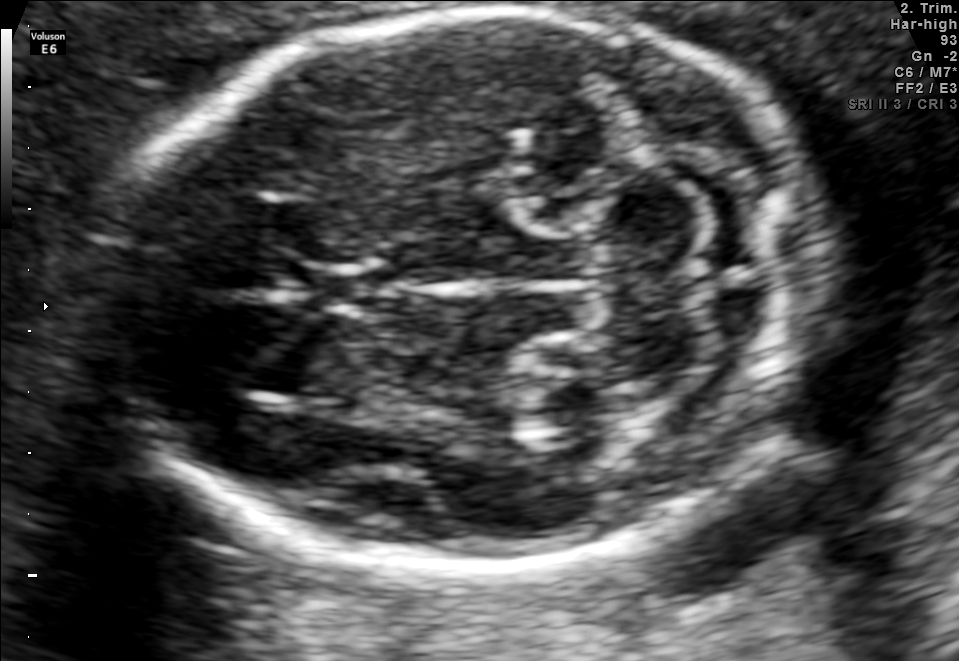
In this fetal brain, trans-cerebellum plane, give the bounding box of the fetal head.

[106,7,823,580]